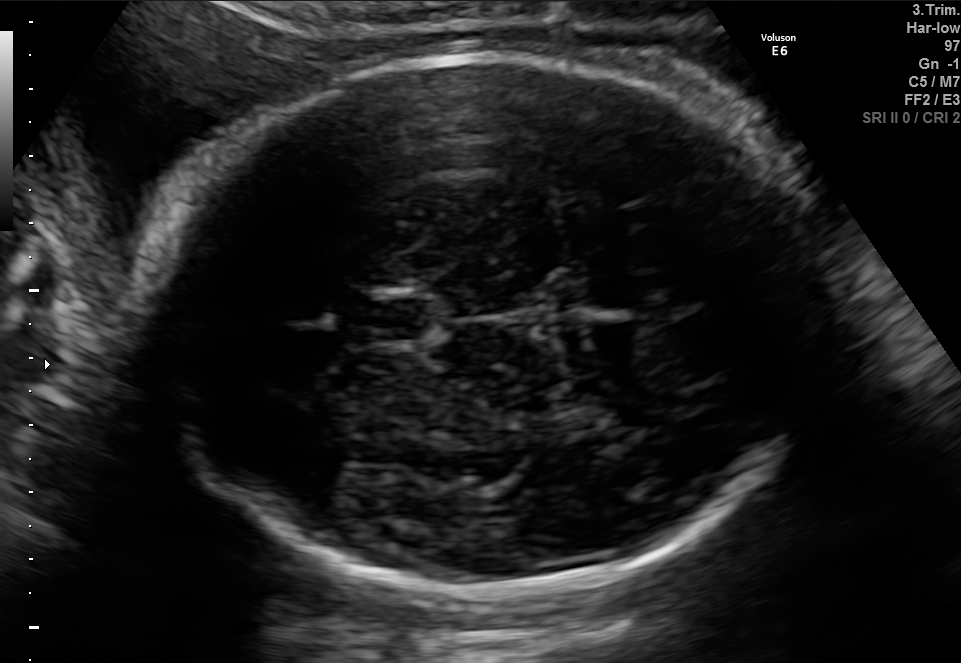
In this fetal brain, trans-thalamic plane, give the bounding box of the cavum septum pellucidum.

[366,299,429,340]